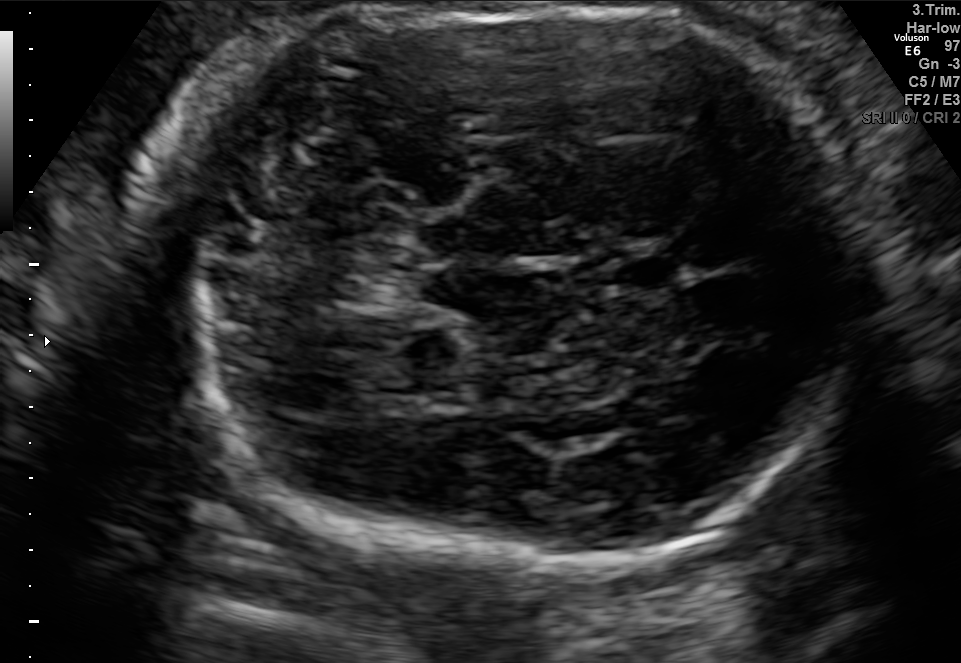
Fetal brain, trans-cerebellum plane. Where is the fetal head?

Head bounding box: [160,8,879,563]